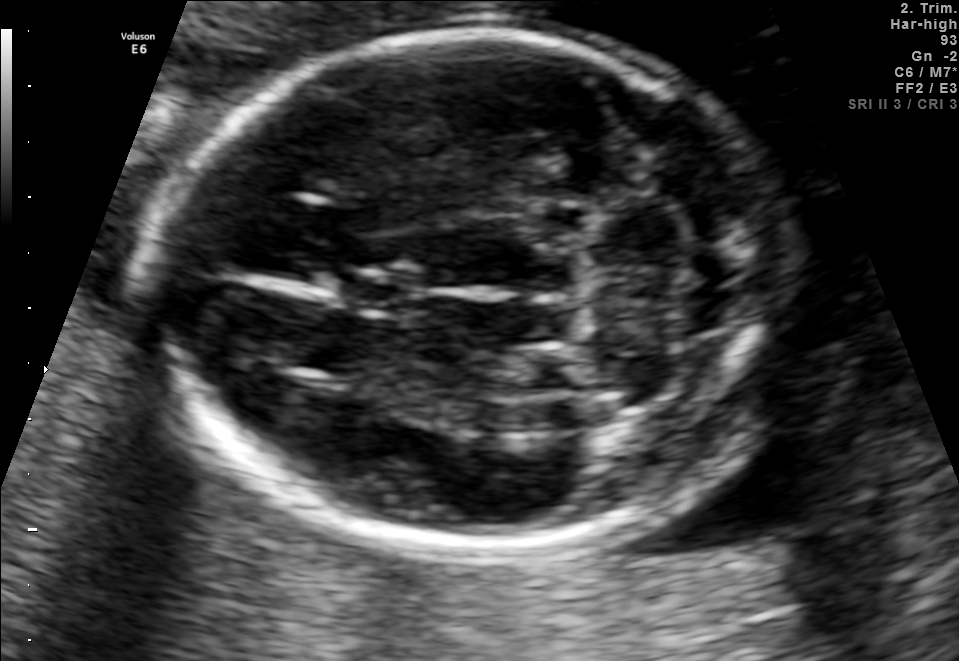
Identify the standard plane in this ultrasound image: fetal abdomen, fetal brain, fetal femur, fetal thorax, maternal cervix, or other. If it's fetal brain and one of the three standard brain planes (trans-thalamic, trans-cerebellum, trans-ventricular), name which.

Fetal brain (trans-cerebellum plane)